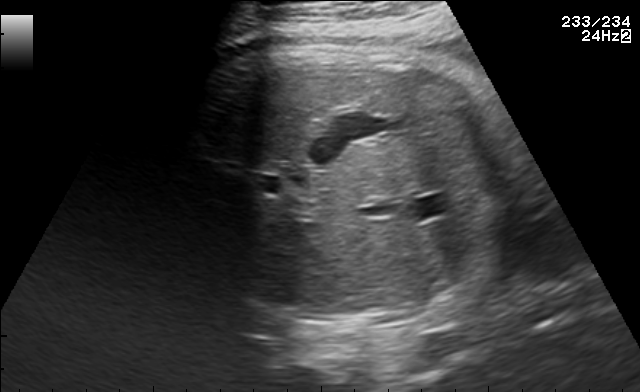
Classify this ultrasound image as one of these — fetal abdomen, fetal brain, fetal femur, fetal thorax, maternal cervix, or other. If it's fetal brain and one of the three standard brain planes (trans-thalamic, trans-cerebellum, trans-ventricular), name which.

Fetal abdomen